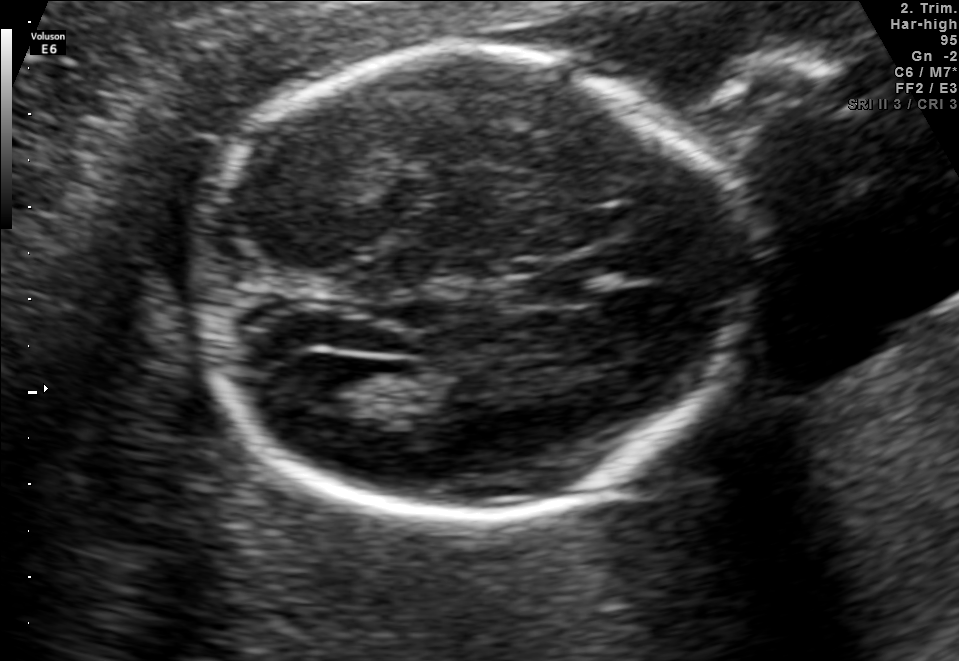
Fetal brain, trans-ventricular plane. Locate the cavum septum pellucidum.

CSP: [501,274,589,305]